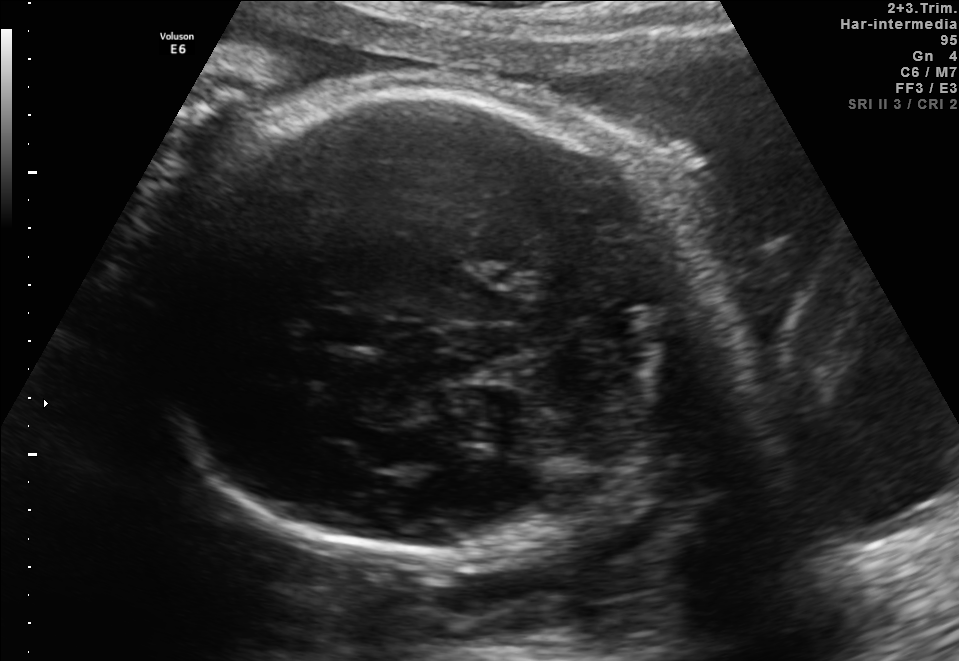
In this fetal brain, trans-thalamic plane, give the bounding box of the fetal head.

[139,94,700,553]